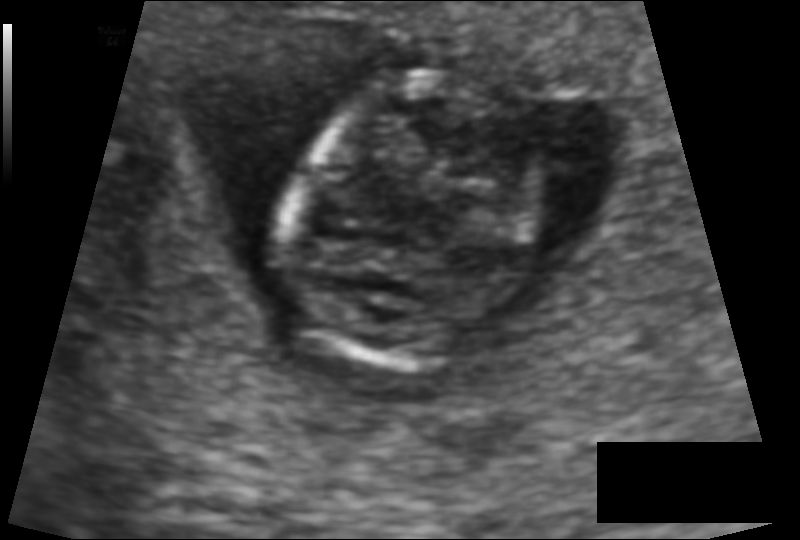
Fetal head ultrasound. Image width: 72.8 mm. Locate the fetal head and, if visible, the cavum septum pellucidum (CSP) and lateral ventricle (LV). Give bounding boxes as [x1,y1,x2,y2].

Head: [285,73,531,368]